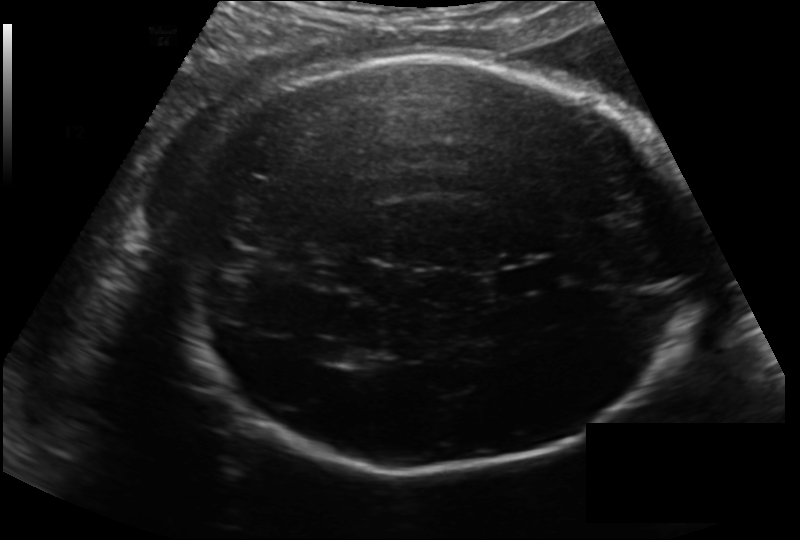
Fetal head ultrasound. Image width: 146.5 mm. Where is the fetal head?

Head bounding box: [171,56,699,468]